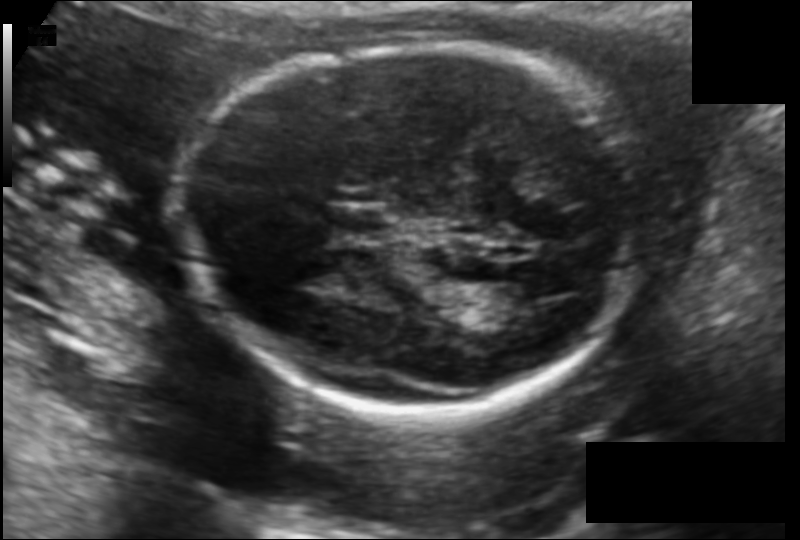
Fetal head ultrasound. Image width: 98.5 mm. Locate the fetal head.

Head: [186,46,634,414]